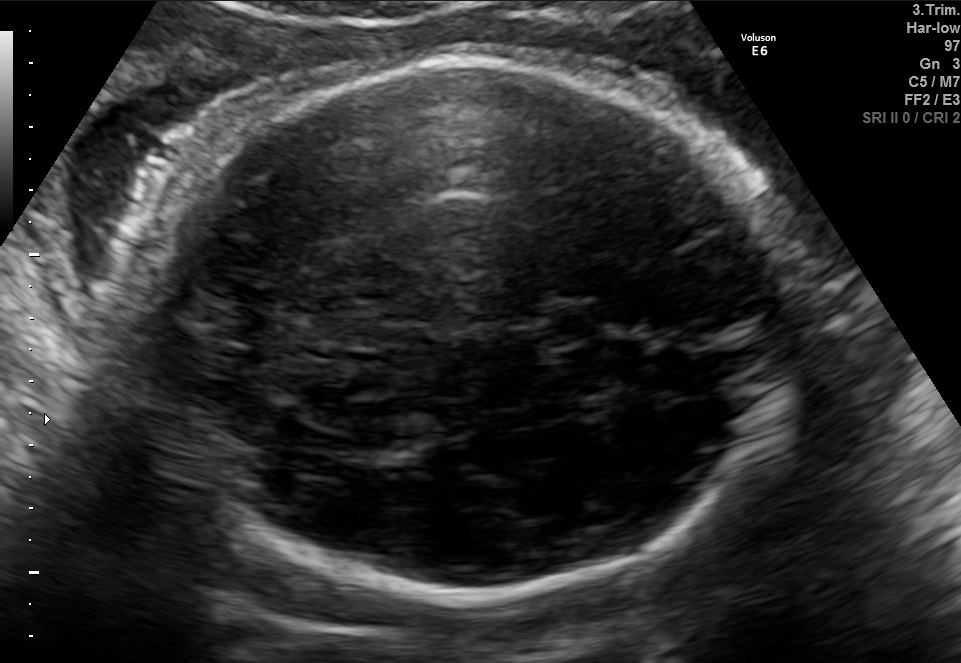
Classify this ultrasound image as one of these — fetal abdomen, fetal brain, fetal femur, fetal thorax, maternal cervix, or other. If it's fetal brain and one of the three standard brain planes (trans-thalamic, trans-cerebellum, trans-ventricular), name which.

Fetal brain (trans-thalamic plane)